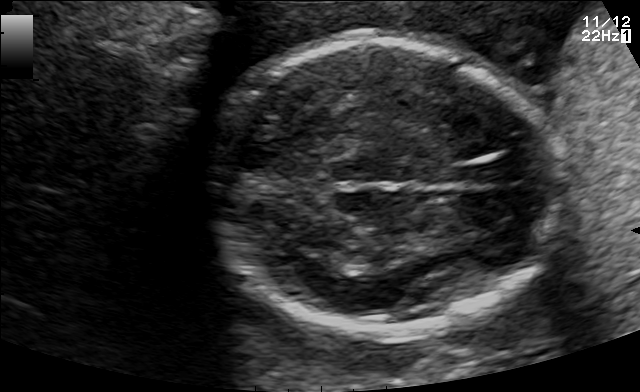
Fetal brain, trans-thalamic plane. Where is the fetal head?

Head bounding box: [212,38,568,337]